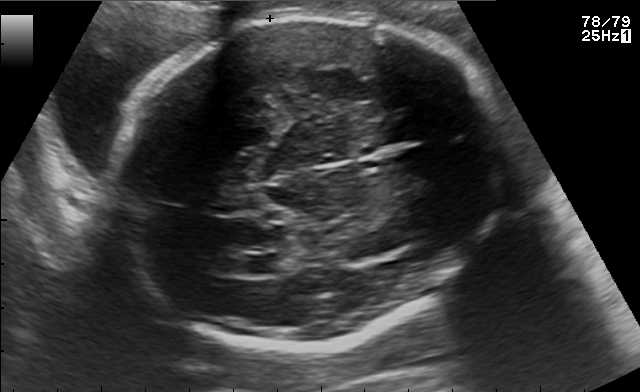
Fetal brain, trans-ventricular plane. Locate the lateral ventricle.

Lateral ventricle: [233,253,282,274]